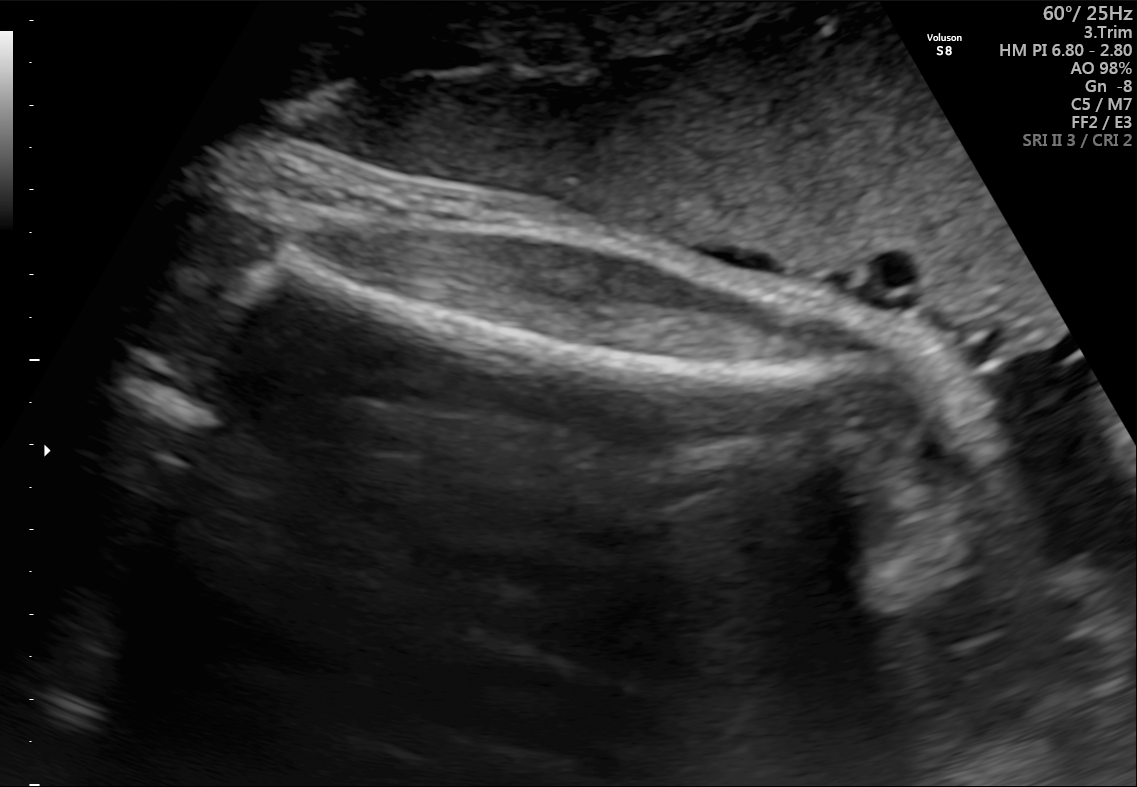
Which standard ultrasound plane is shown: fetal abdomen, fetal brain, fetal femur, fetal thorax, maternal cervix, or other? If it's fetal brain and one of the three standard brain planes (trans-thalamic, trans-cerebellum, trans-ventricular), name which.

Fetal femur